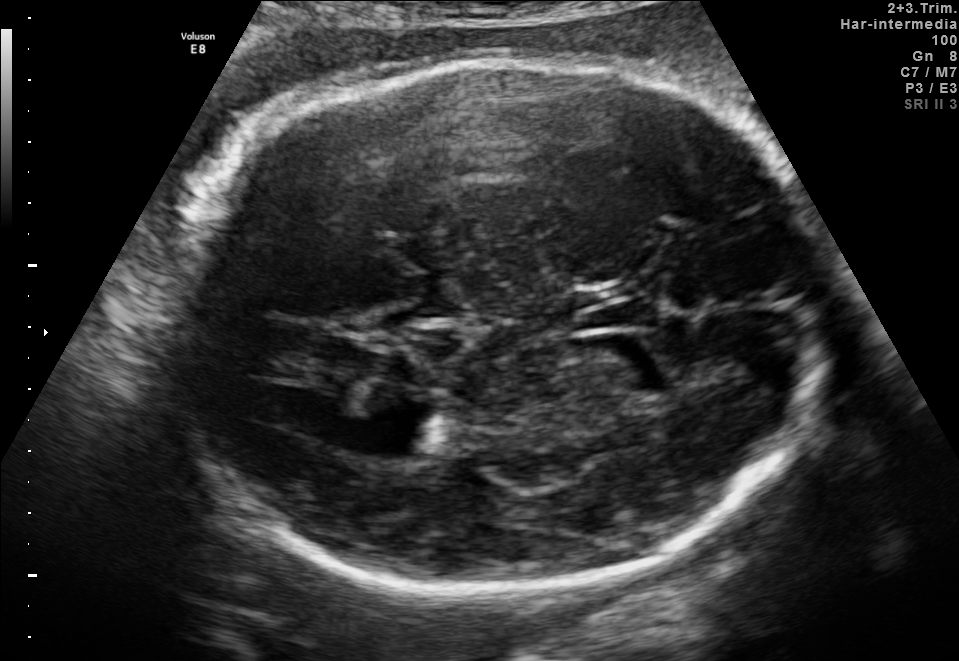
In this fetal brain, trans-thalamic plane, give the bounding box of the lateral ventricle.

[372,407,452,455]